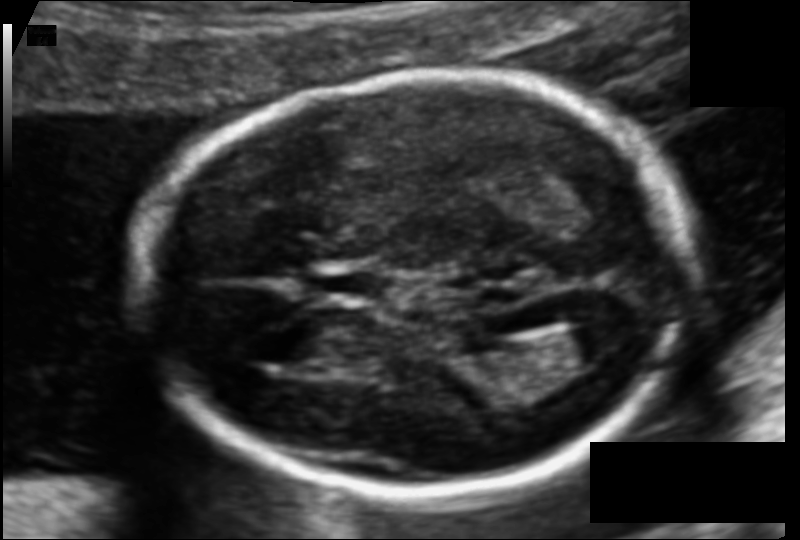
From this fetal ultrasound, estimate the head circumference (image width 83.7 mm).

Head circumference: 165.7 mm.